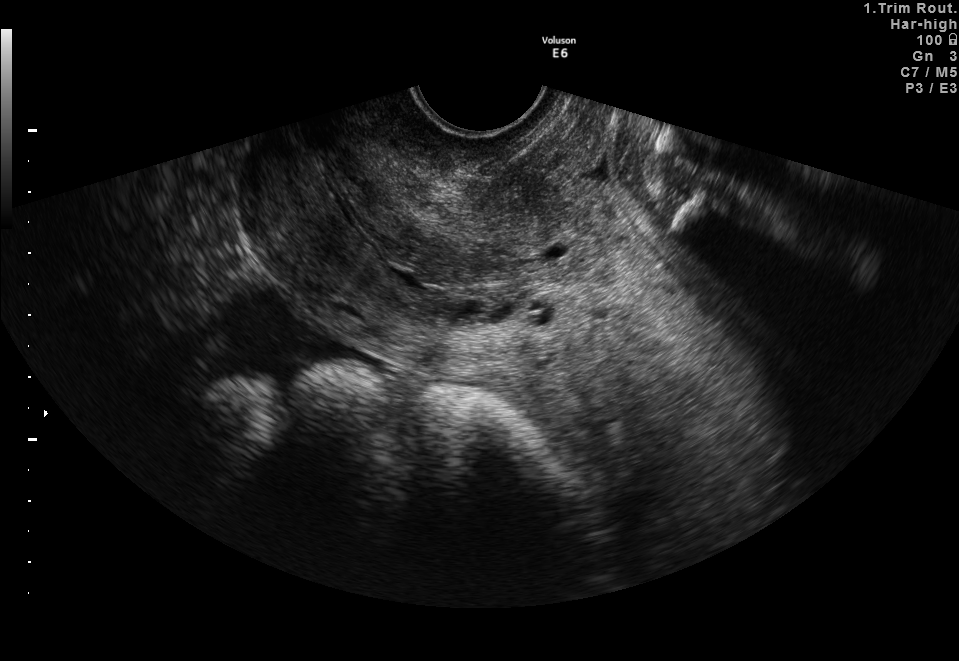
This is a 2D ultrasound frame. Does it show fetal abdomen, fetal brain, fetal femur, fetal thorax, maternal cervix, or other? If it's fetal brain and one of the three standard brain planes (trans-thalamic, trans-cerebellum, trans-ventricular), name which.

Maternal cervix